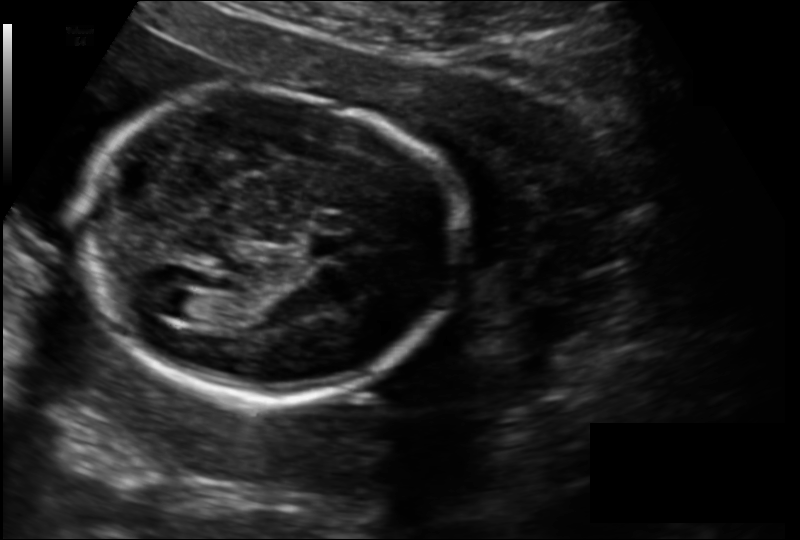
Estimate the fetal head circumference from this 2D ultrasound.

Head circumference: 169.7 mm (image width 119.1 mm).